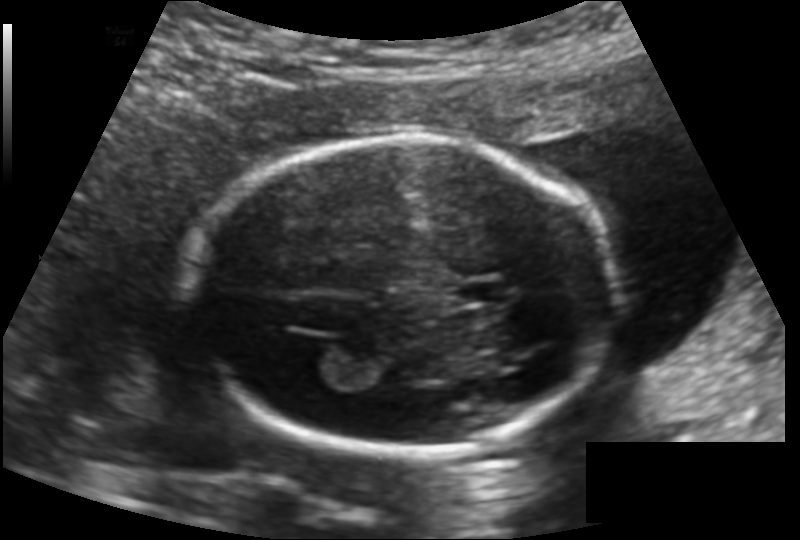
In this fetal head ultrasound, give bounding boxes for the head outline, cavum septum pellucidum (CSP), and lateral ventricle (LV), where visible. Image width: 109.1 mm.

Head: [192,135,615,454]
CSP: [457,280,508,306]
Lateral ventricle: [284,331,341,374]